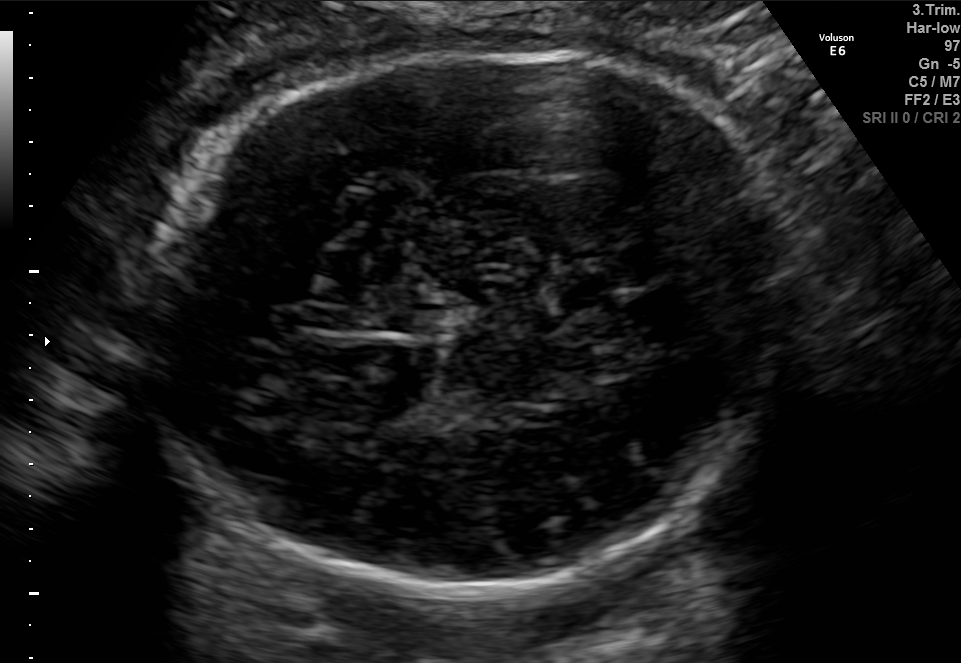
Fetal brain, trans-thalamic plane. Give [x1,y1,x2,y2] bounding boxes for each visible structure among: fetal head, CSP, LV.

Head: [158,49,797,592]